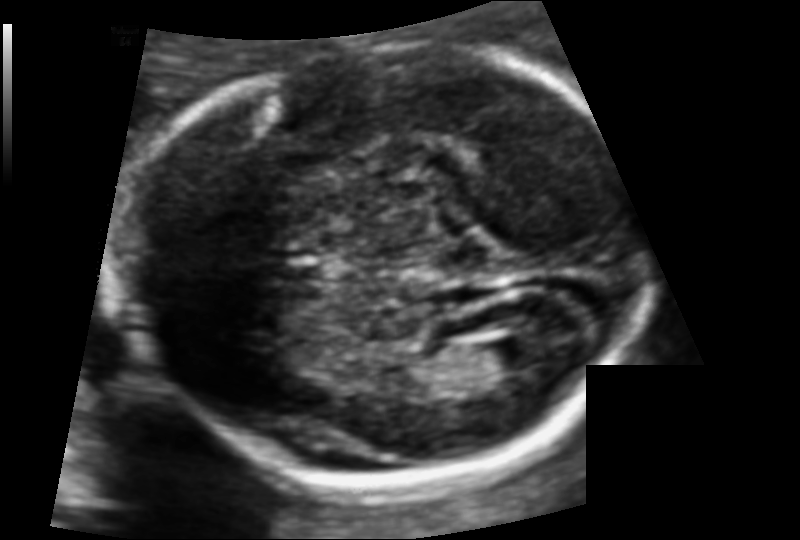
Fetal head ultrasound. Image width: 84.2 mm. Locate the fetal head and, if visible, the cavum septum pellucidum (CSP) and lateral ventricle (LV). Give bounding boxes as [x1,y1,x2,y2].

Head: [128,51,649,492]
Lateral ventricle: [471,330,543,382]